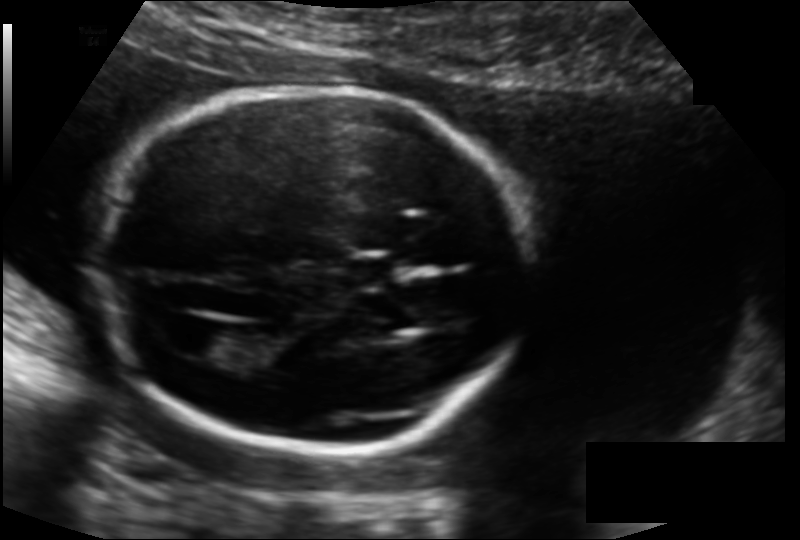
In this fetal head ultrasound, give the bounding box of the lateral ventricle. Image width: 107.7 mm.

[170,318,235,364]